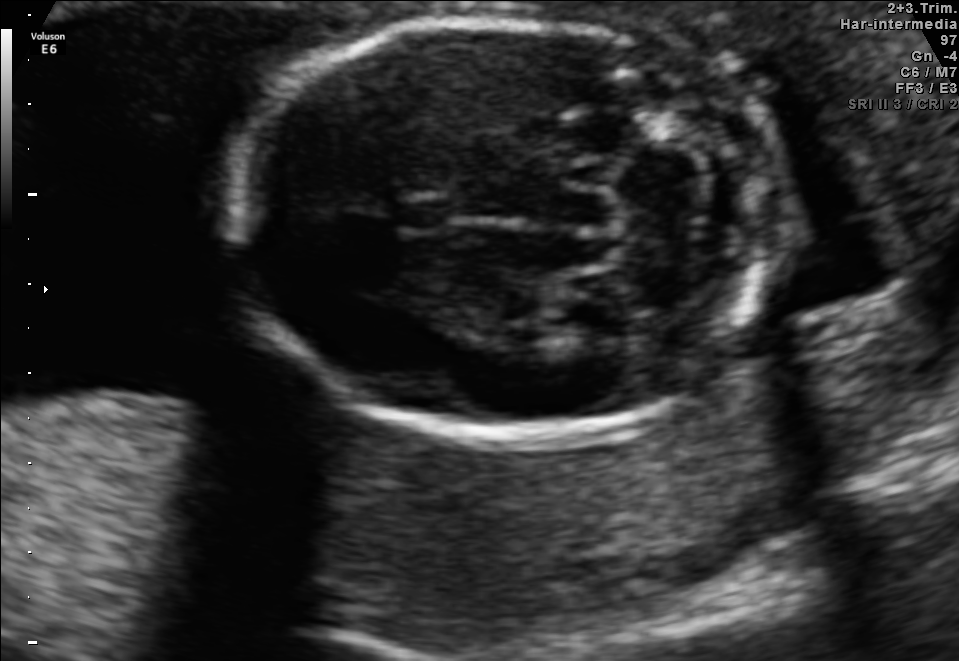
Which standard ultrasound plane is shown: fetal abdomen, fetal brain, fetal femur, fetal thorax, maternal cervix, or other? If it's fetal brain and one of the three standard brain planes (trans-thalamic, trans-cerebellum, trans-ventricular), name which.

Fetal brain (trans-cerebellum plane)